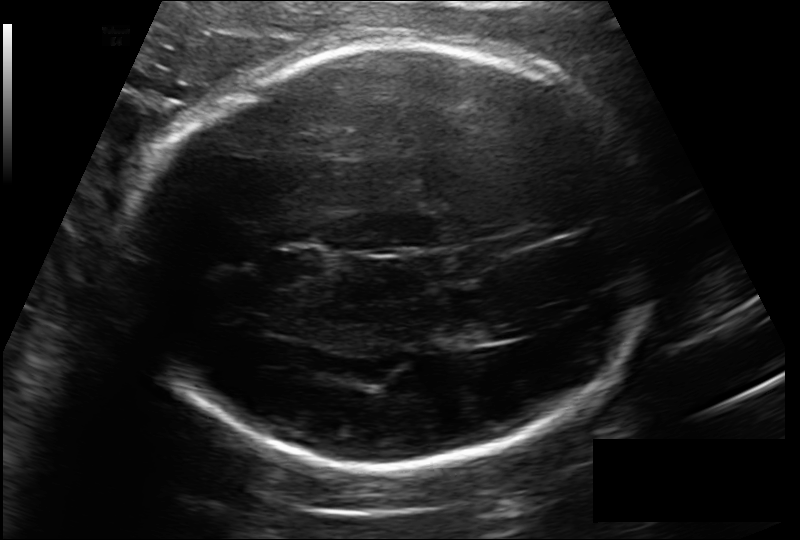
Fetal head ultrasound. Image width: 148.1 mm. Where is the lateral ventricle?

Lateral ventricle bounding box: [459,318,510,347]